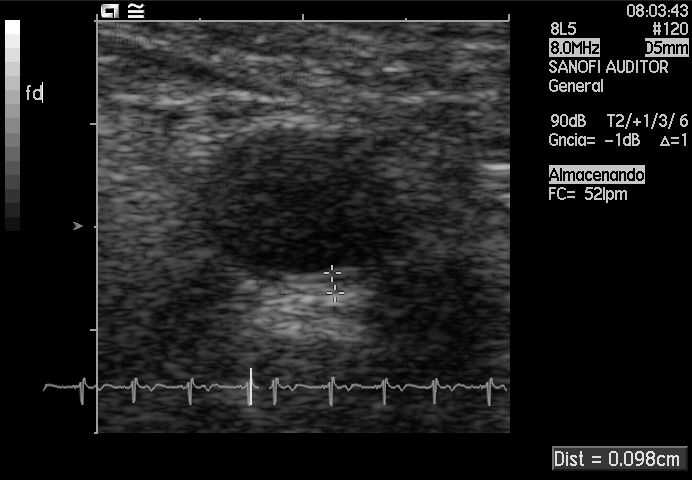
Classify this ultrasound image as one of these — fetal abdomen, fetal brain, fetal femur, fetal thorax, maternal cervix, or other. If it's fetal brain and one of the three standard brain planes (trans-thalamic, trans-cerebellum, trans-ventricular), name which.

Other